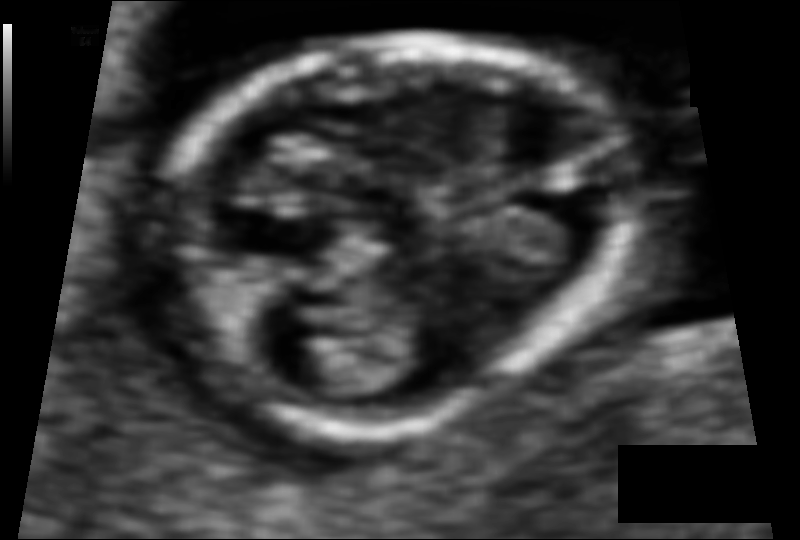
Fetal head ultrasound. Image width: 47.7 mm. Give [x1,y1,x2,y2] bounding boxes for each visible structure among: fetal head, CSP, LV.

Head: [153,36,624,426]